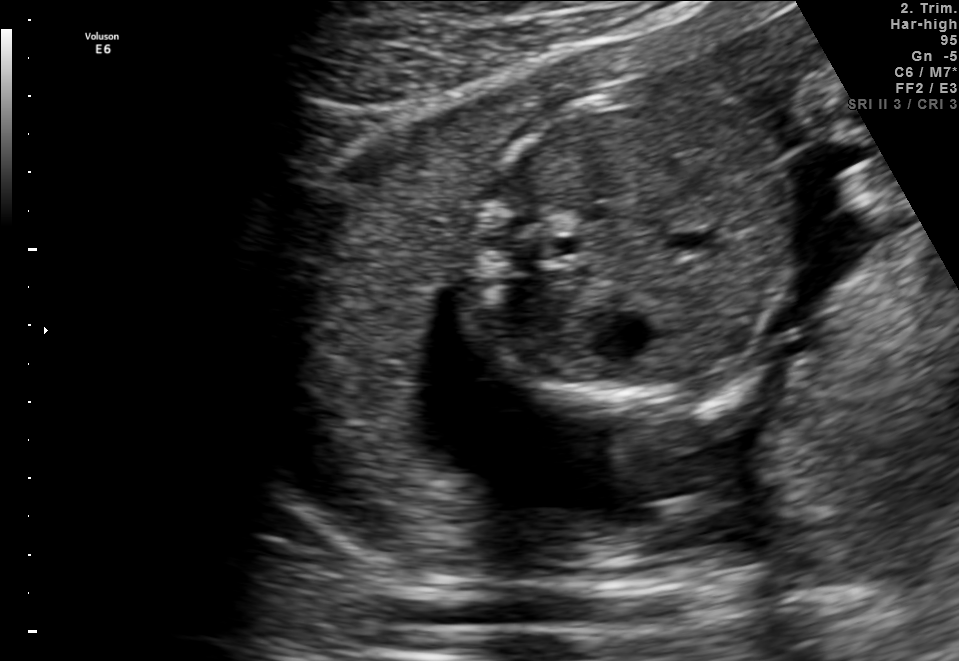
Which standard ultrasound plane is shown: fetal abdomen, fetal brain, fetal femur, fetal thorax, maternal cervix, or other? If it's fetal brain and one of the three standard brain planes (trans-thalamic, trans-cerebellum, trans-ventricular), name which.

Fetal abdomen